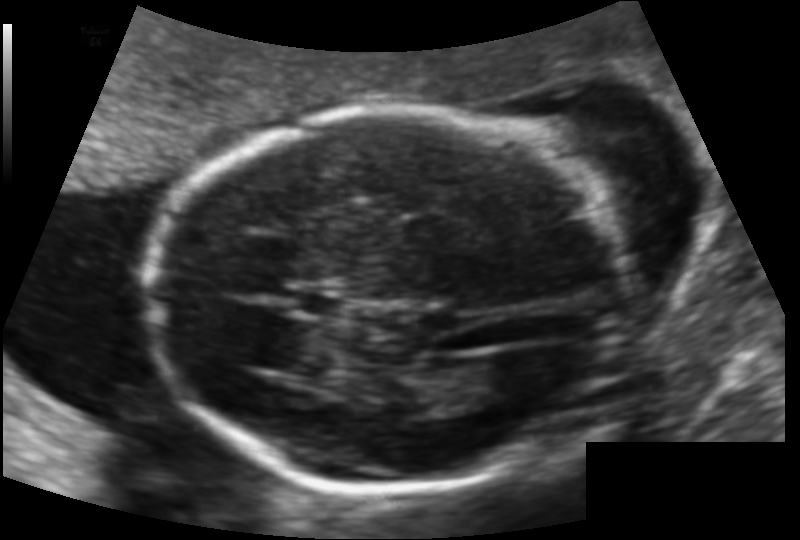
Fetal head ultrasound. Image width: 94.5 mm. Where is the lateral ventricle?

Lateral ventricle bounding box: [469,350,545,410]